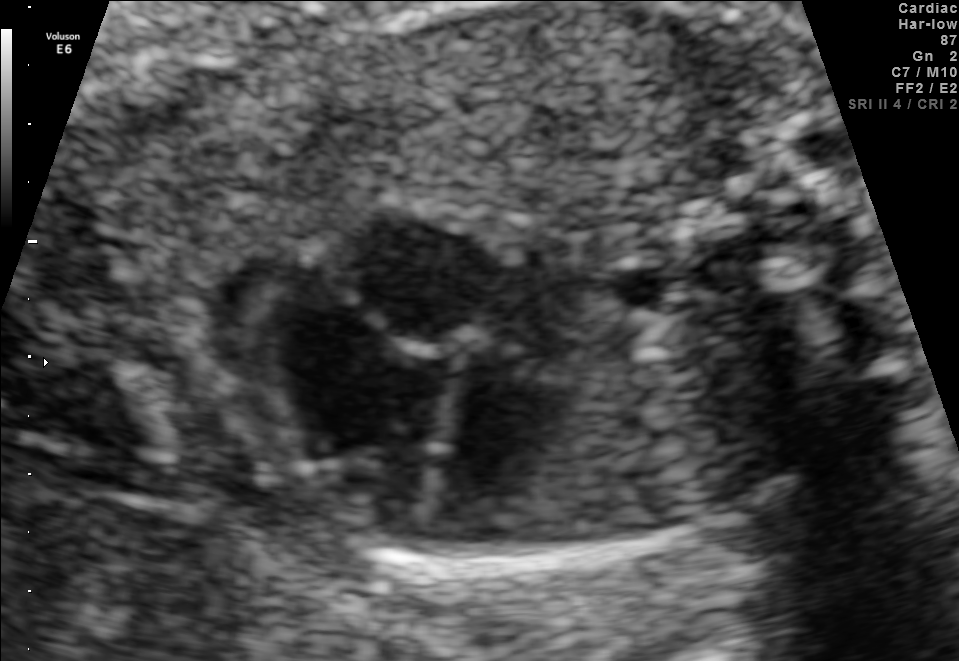
Which standard ultrasound plane is shown: fetal abdomen, fetal brain, fetal femur, fetal thorax, maternal cervix, or other? If it's fetal brain and one of the three standard brain planes (trans-thalamic, trans-cerebellum, trans-ventricular), name which.

Fetal thorax